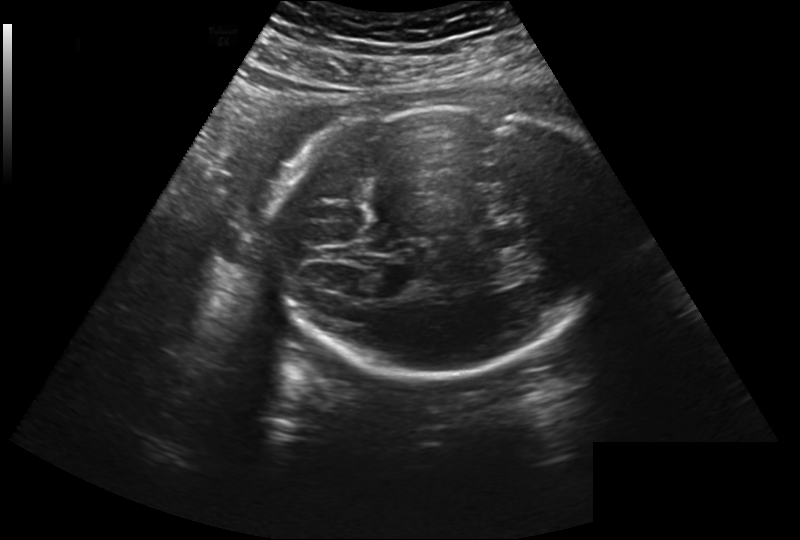
What is the fetal head circumference? Image width is 208.3 mm.

264.3 mm